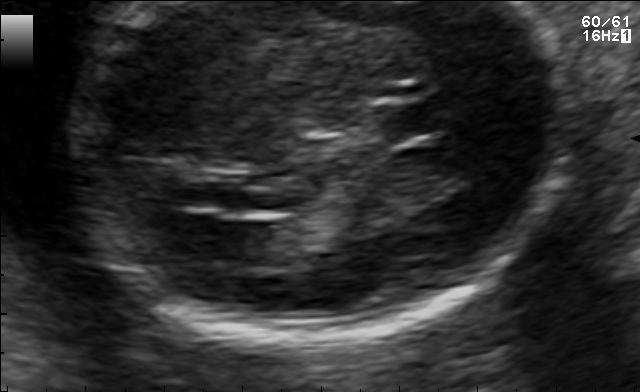
In this fetal brain, trans-ventricular plane, give bounding boxes for the cavum septum pellucidum (CSP) and lateral ventricle (LV), where visible.

CSP: [379,94,458,144]
Lateral ventricle: [188,222,273,265]